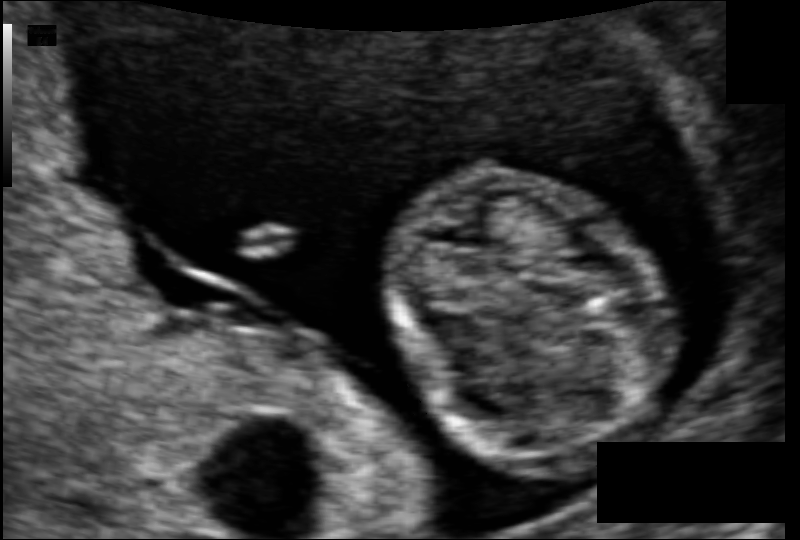
Fetal head ultrasound. Image width: 59.6 mm. Locate the fetal head.

Head: [387,163,668,460]